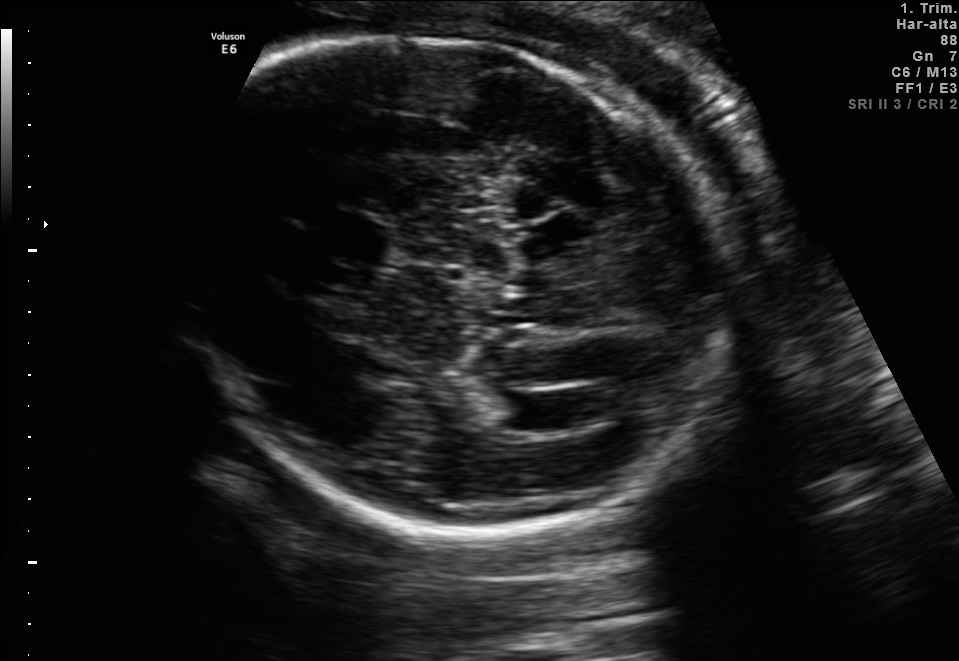
In this fetal brain, trans-ventricular plane, give the bounding box of the cavum septum pellucidum.

[336,213,398,267]